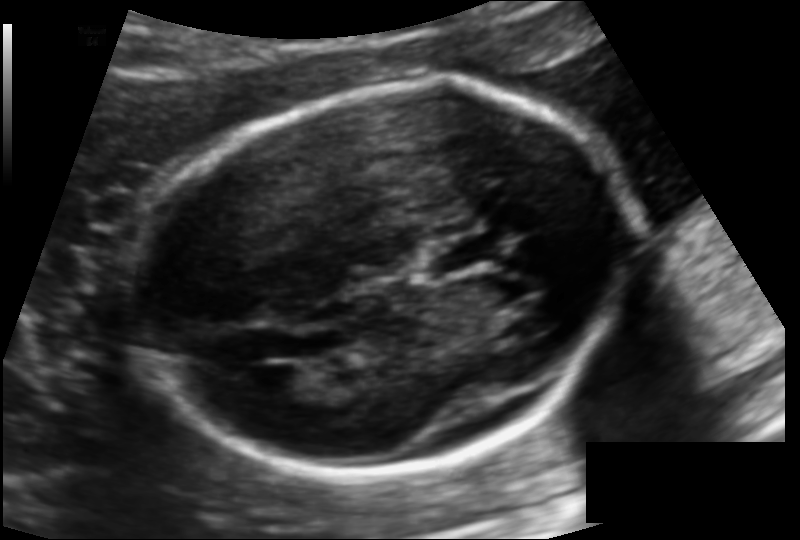
In this fetal head ultrasound, give the bounding box of the fetal head. Image width: 99.2 mm.

[135,89,631,471]